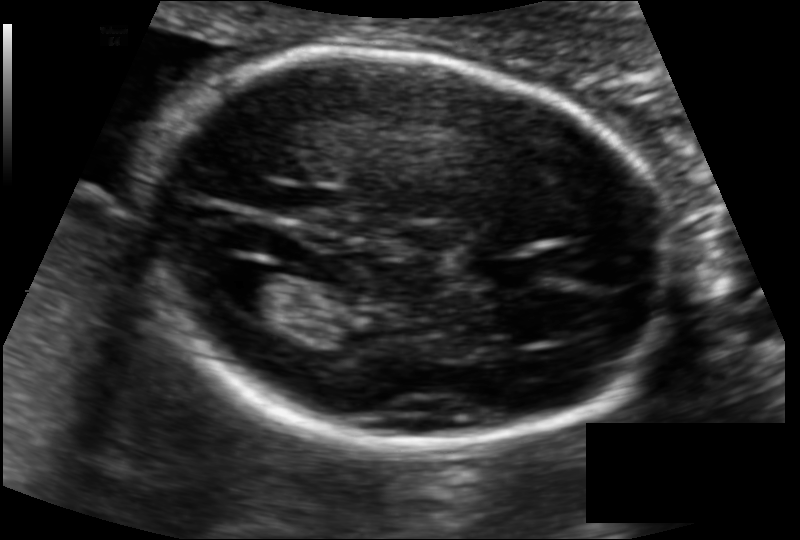
In this fetal head ultrasound, give the bounding box of the fetal head. Image width: 88.0 mm.

[137,55,678,451]